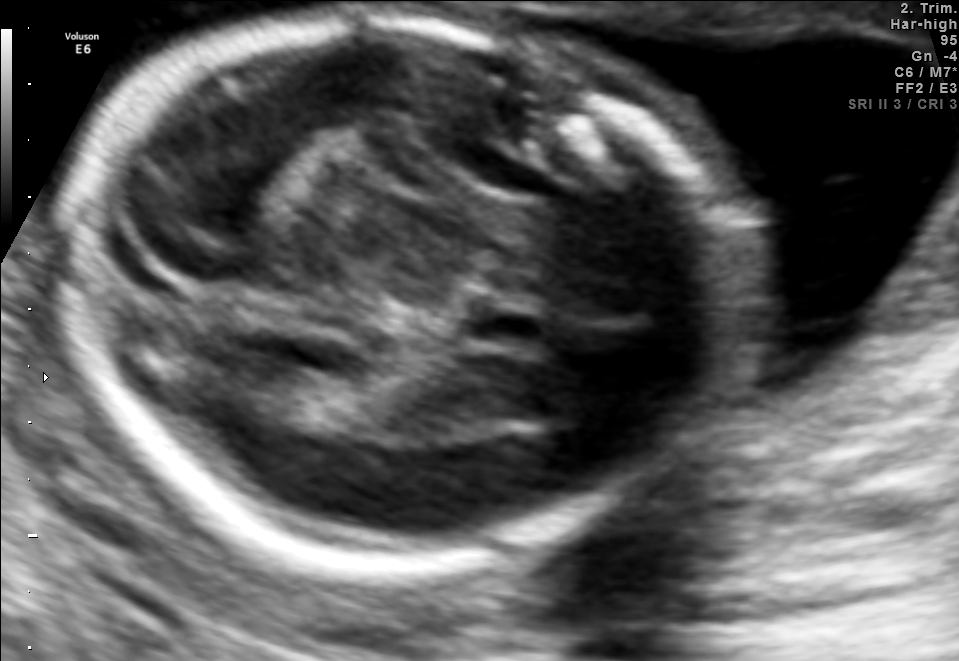
In this fetal brain, trans-thalamic plane, give the bounding box of the cavum septum pellucidum.

[465,295,548,355]